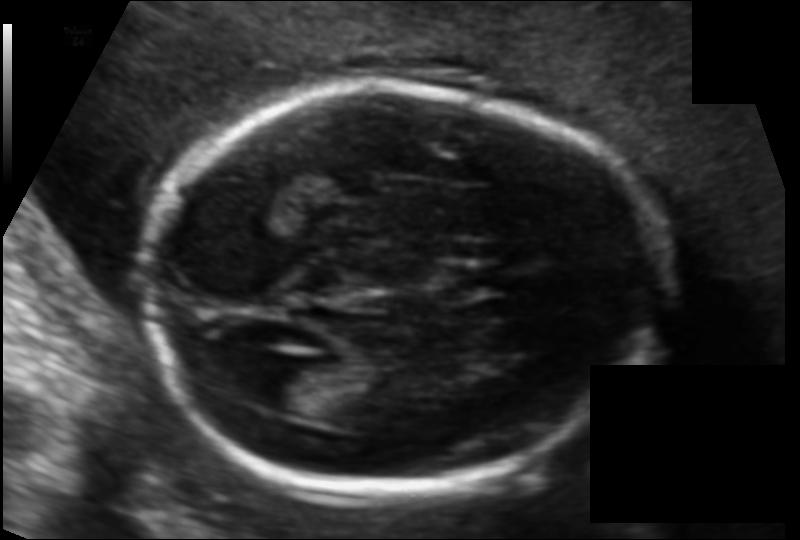
Fetal head ultrasound. Image width: 88.8 mm. Where is the fetal head?

Head bounding box: [143,83,660,494]